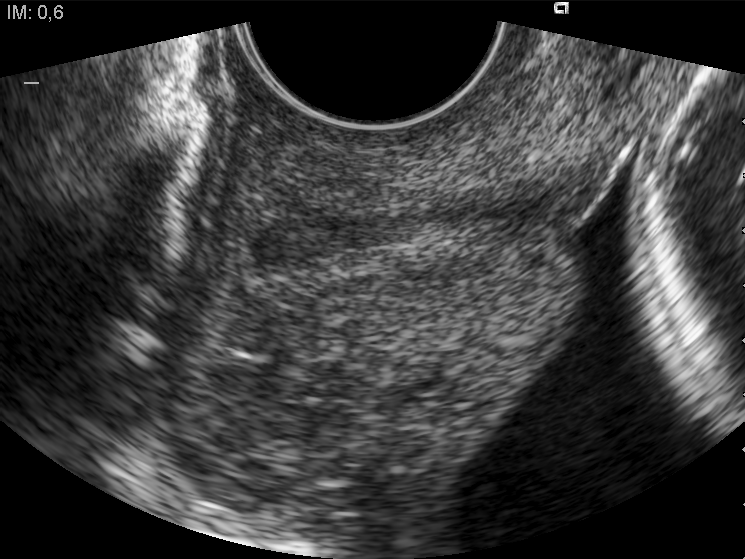
Identify the standard plane in this ultrasound image: fetal abdomen, fetal brain, fetal femur, fetal thorax, maternal cervix, or other. If it's fetal brain and one of the three standard brain planes (trans-thalamic, trans-cerebellum, trans-ventricular), name which.

Maternal cervix